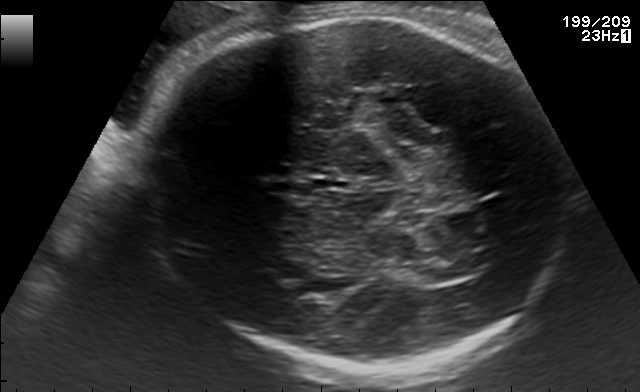
This is a 2D ultrasound frame. Does it show fetal abdomen, fetal brain, fetal femur, fetal thorax, maternal cervix, or other? If it's fetal brain and one of the three standard brain planes (trans-thalamic, trans-cerebellum, trans-ventricular), name which.

Fetal brain (trans-thalamic plane)